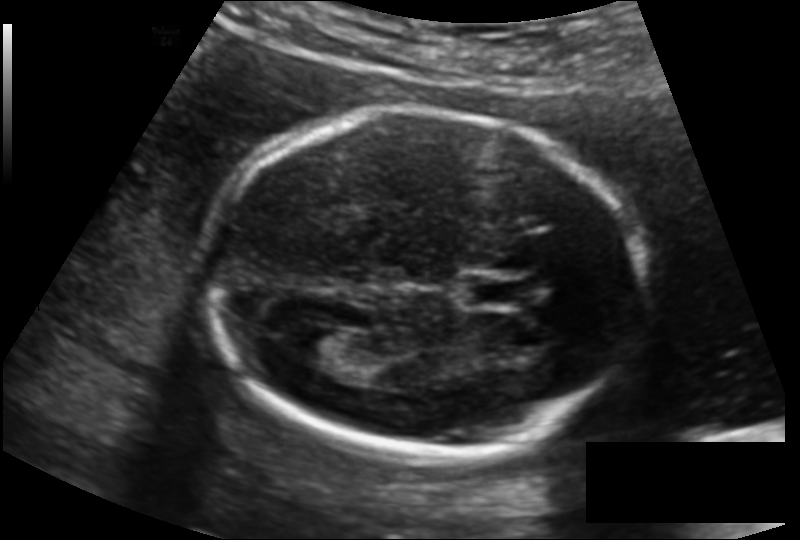
Fetal head ultrasound. Image width: 107.6 mm. Where is the lateral ventricle?

Lateral ventricle bounding box: [285,317,357,374]